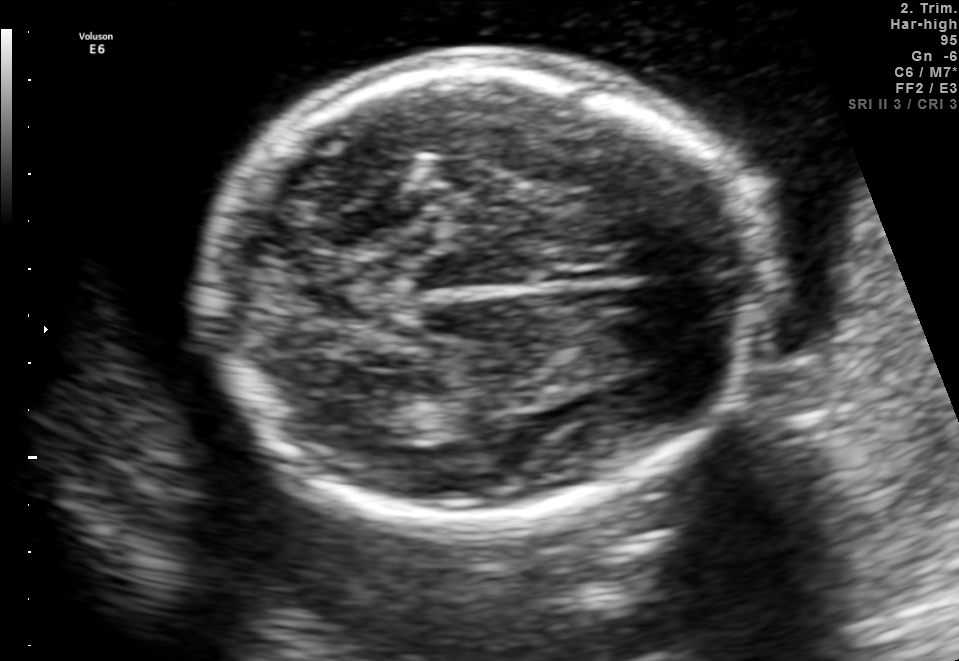
Fetal brain, trans-thalamic plane. Locate the fetal head and, if visible, the cavum septum pellucidum (CSP) and lateral ventricle (LV). Give bounding boxes as [x1,y1,x2,y2].

Head: [204,59,771,520]